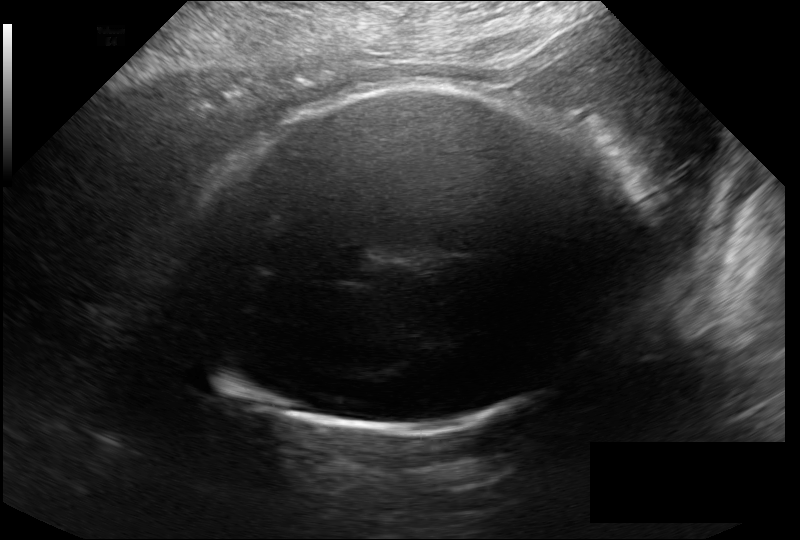
Fetal head ultrasound. Image width: 196.8 mm. Give [x1,y1,x2,y2] bounding boxes for each visible structure among: fetal head, CSP, LV.

Head: [182,84,642,431]